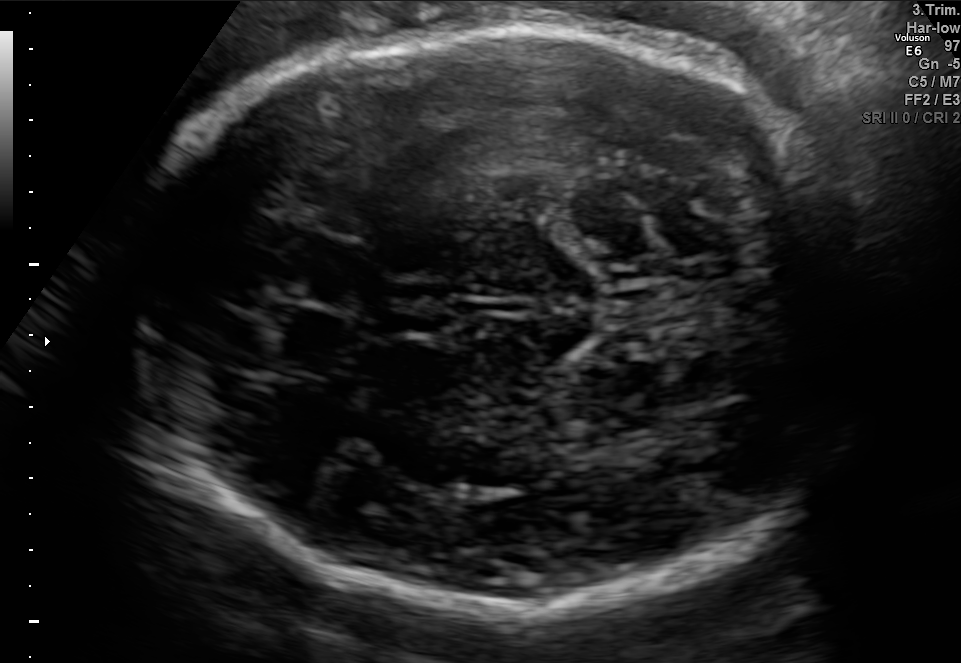
In this fetal brain, trans-thalamic plane, give the bounding box of the fetal head.

[126,26,865,617]